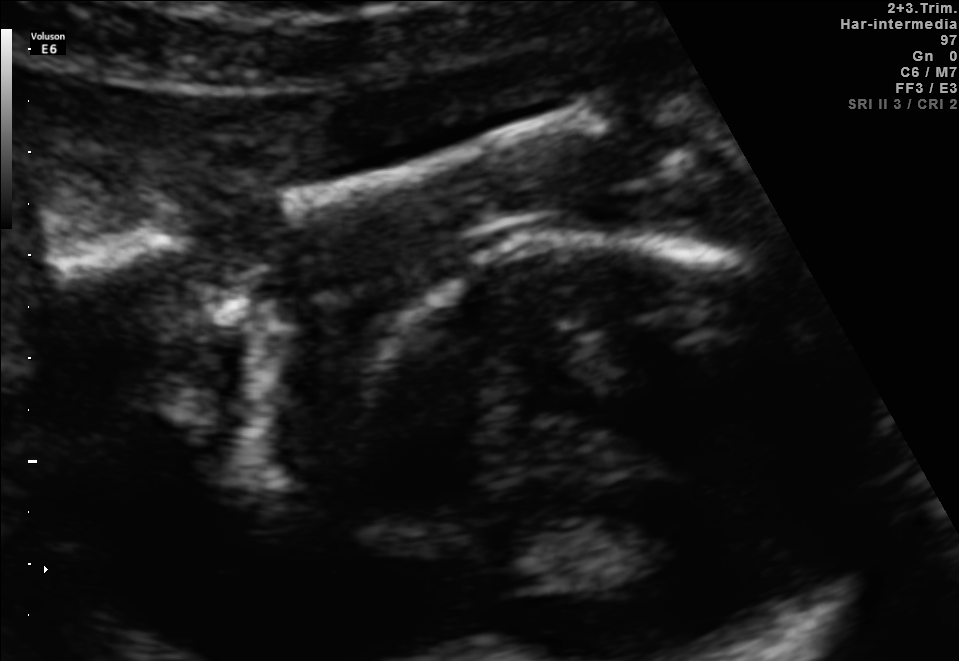
Which standard ultrasound plane is shown: fetal abdomen, fetal brain, fetal femur, fetal thorax, maternal cervix, or other? If it's fetal brain and one of the three standard brain planes (trans-thalamic, trans-cerebellum, trans-ventricular), name which.

Fetal femur